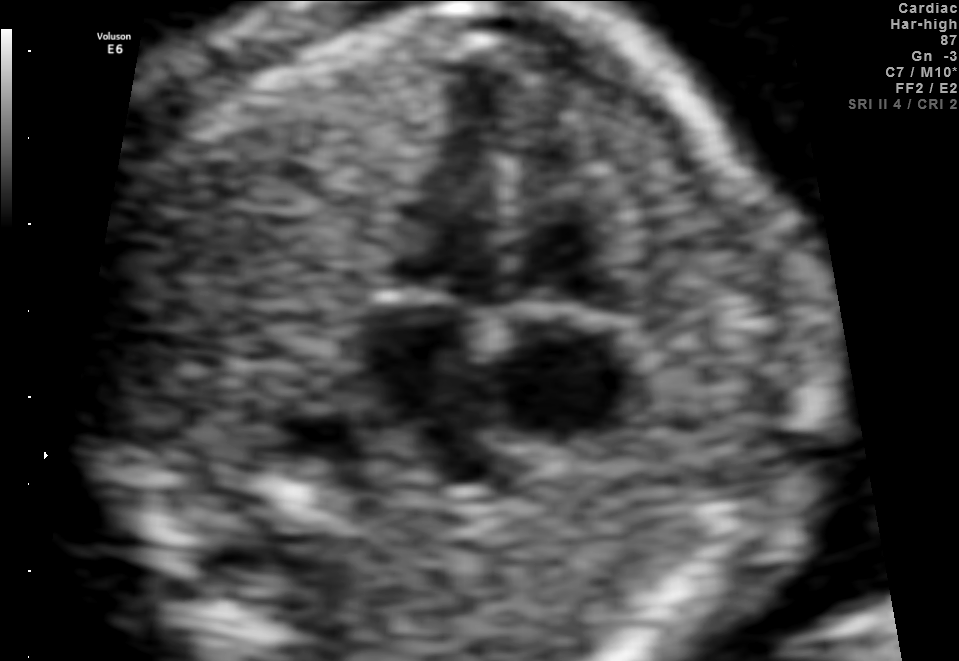
Which standard ultrasound plane is shown: fetal abdomen, fetal brain, fetal femur, fetal thorax, maternal cervix, or other? If it's fetal brain and one of the three standard brain planes (trans-thalamic, trans-cerebellum, trans-ventricular), name which.

Fetal thorax